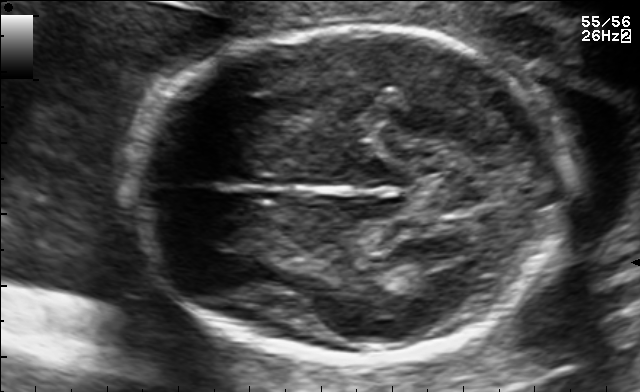
In this fetal brain, trans-thalamic plane, give bounding boxes for the head outline, cavum septum pellucidum (CSP), and lateral ventricle (LV), where visible.

Head: [127,26,572,359]